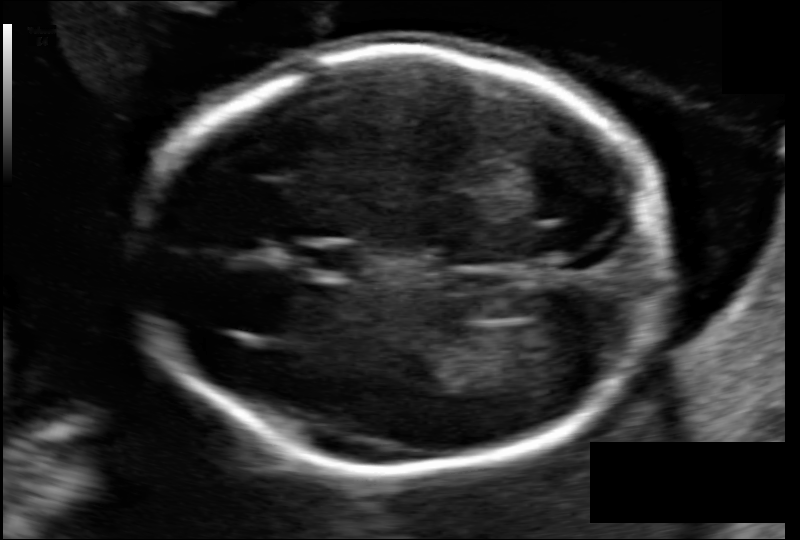
Fetal head ultrasound. Image width: 82.2 mm. Where is the fetal head?

Head bounding box: [144,48,666,472]